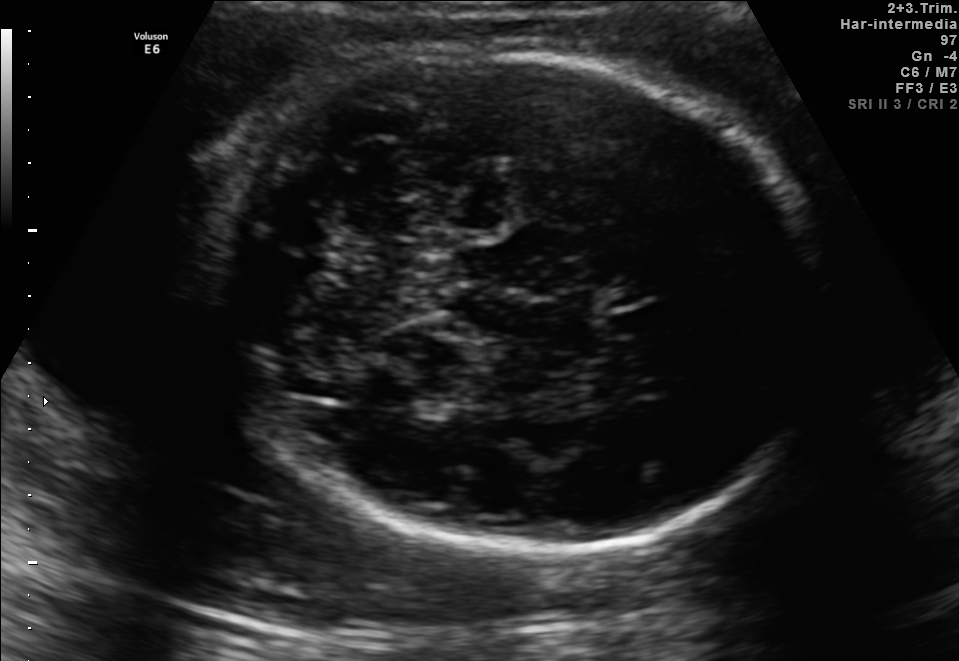
In this fetal brain, trans-cerebellum plane, give the bounding box of the fetal head.

[220,53,823,552]